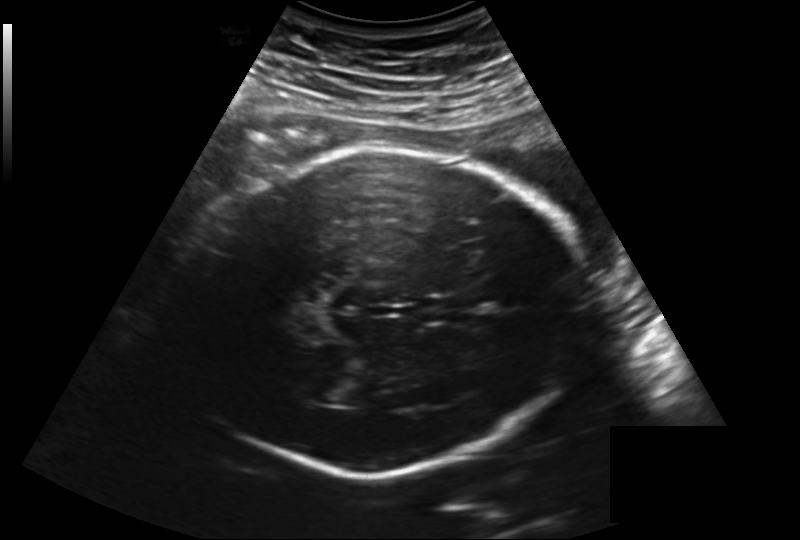
In this fetal head ultrasound, give the bounding box of the lateral ventricle. Image width: 175.2 mm.

[305,373,352,402]